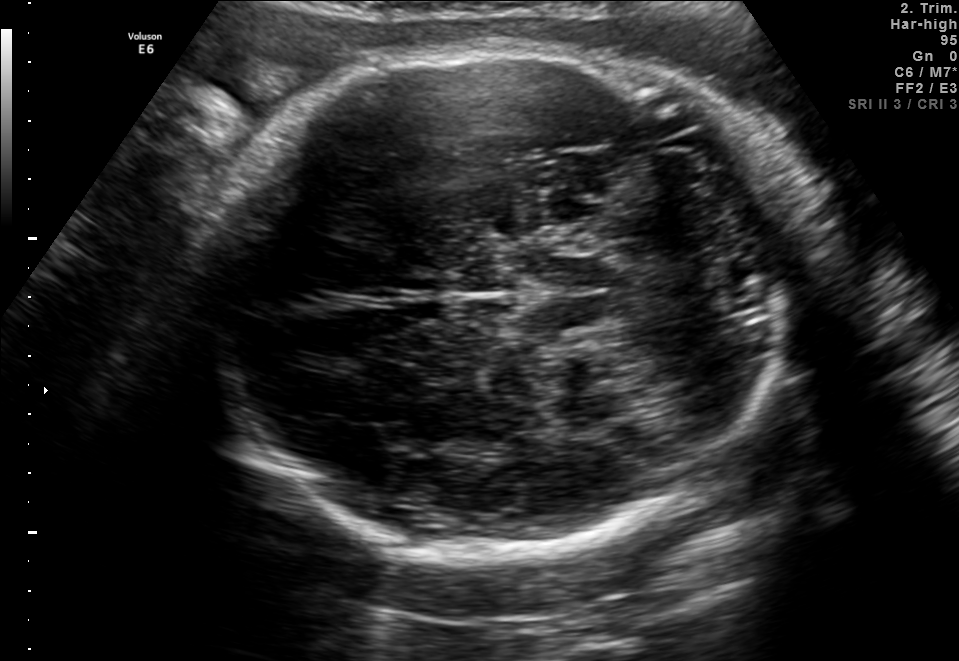
Fetal brain, trans-thalamic plane. Where is the fetal head?

Head bounding box: [204,50,785,555]